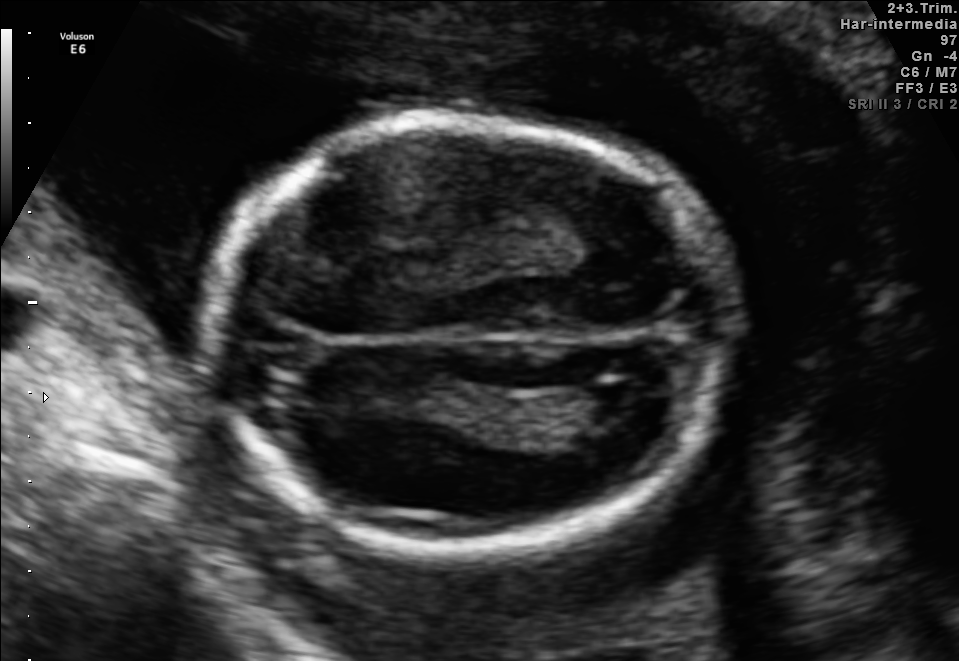
Which standard ultrasound plane is shown: fetal abdomen, fetal brain, fetal femur, fetal thorax, maternal cervix, or other? If it's fetal brain and one of the three standard brain planes (trans-thalamic, trans-cerebellum, trans-ventricular), name which.

Fetal brain (trans-ventricular plane)